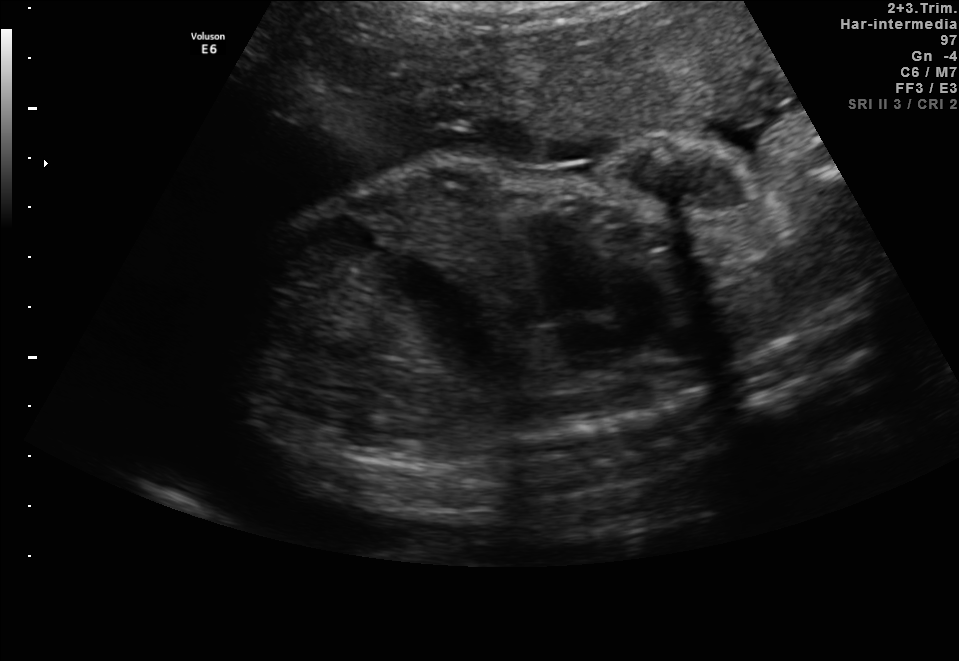
This is a 2D ultrasound frame. Does it show fetal abdomen, fetal brain, fetal femur, fetal thorax, maternal cervix, or other? If it's fetal brain and one of the three standard brain planes (trans-thalamic, trans-cerebellum, trans-ventricular), name which.

Other